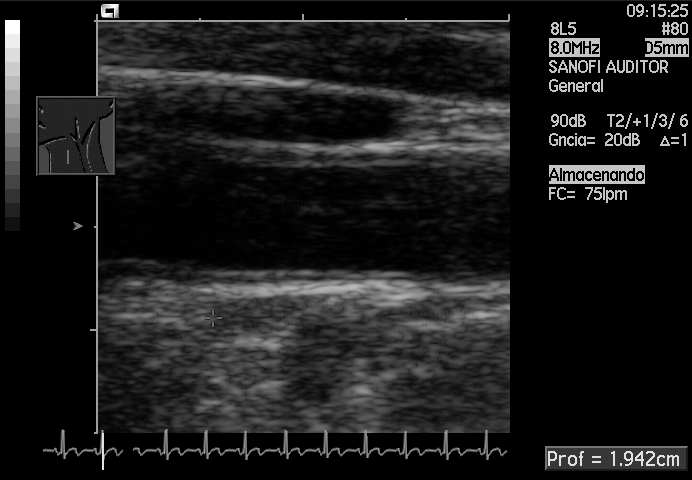
Identify the standard plane in this ultrasound image: fetal abdomen, fetal brain, fetal femur, fetal thorax, maternal cervix, or other. If it's fetal brain and one of the three standard brain planes (trans-thalamic, trans-cerebellum, trans-ventricular), name which.

Other